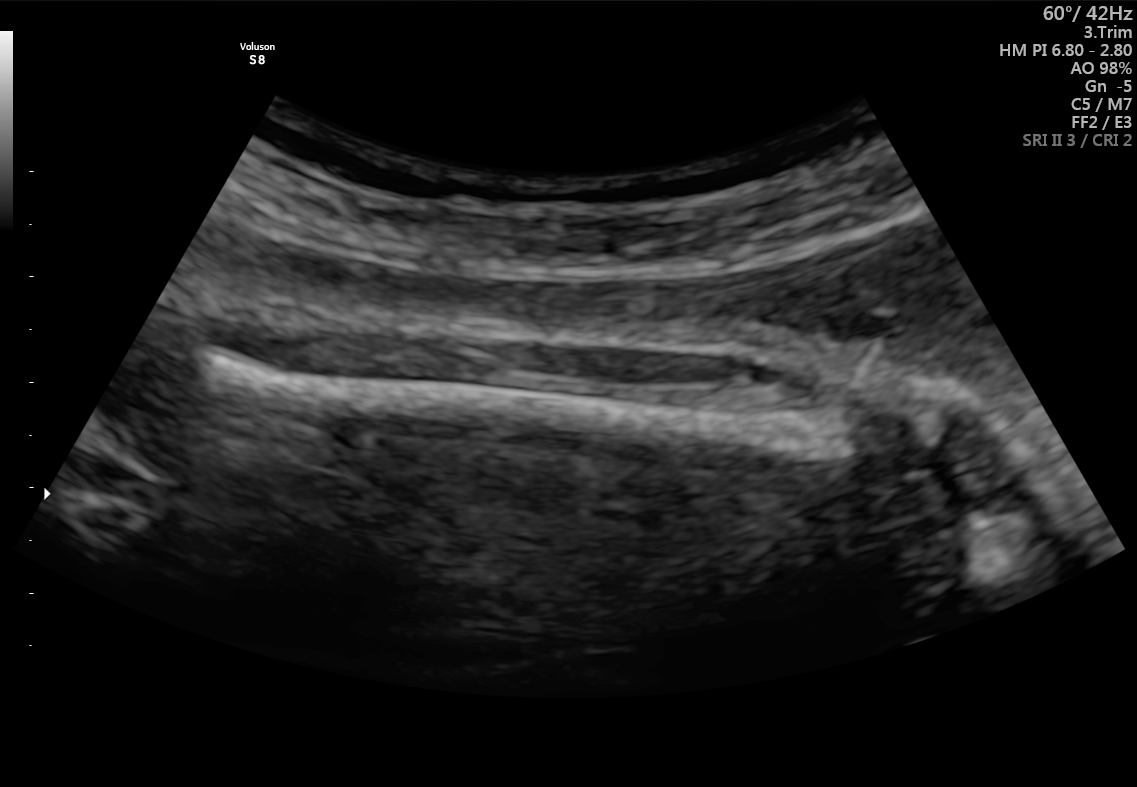
Classify this ultrasound image as one of these — fetal abdomen, fetal brain, fetal femur, fetal thorax, maternal cervix, or other. If it's fetal brain and one of the three standard brain planes (trans-thalamic, trans-cerebellum, trans-ventricular), name which.

Fetal femur